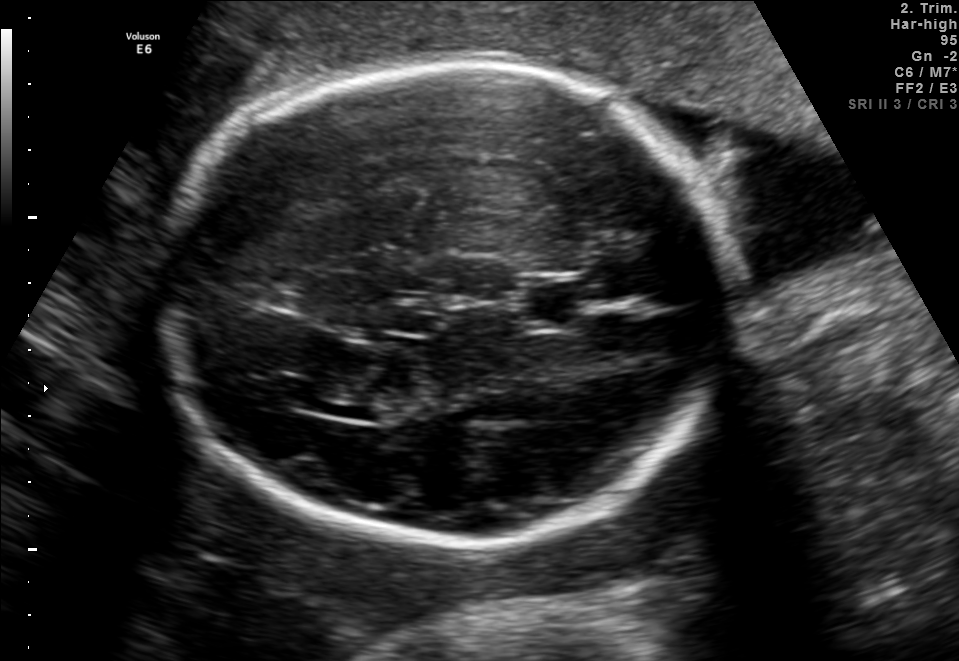
In this fetal brain, trans-thalamic plane, give bounding boxes for the head outline, cavum septum pellucidum (CSP), and lateral ventricle (LV), where visible.

Head: [161,58,726,545]
CSP: [522,280,583,327]
Lateral ventricle: [281,377,386,423]